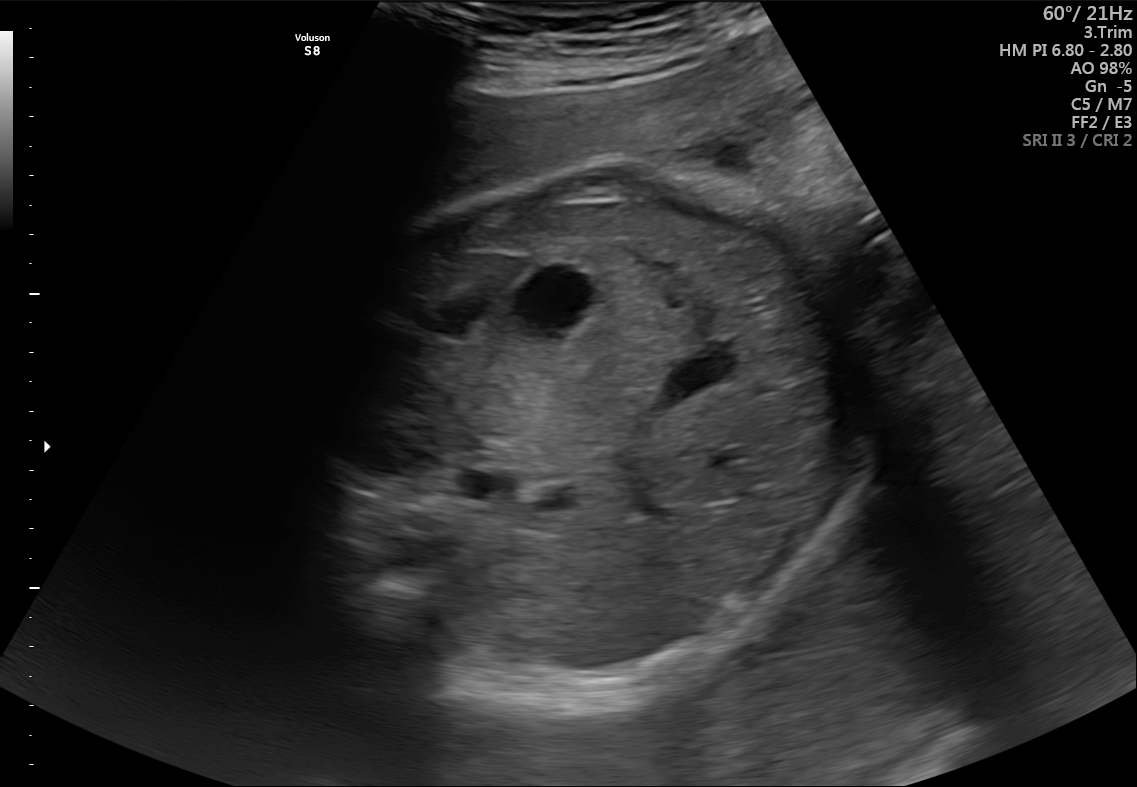
Classify this ultrasound image as one of these — fetal abdomen, fetal brain, fetal femur, fetal thorax, maternal cervix, or other. If it's fetal brain and one of the three standard brain planes (trans-thalamic, trans-cerebellum, trans-ventricular), name which.

Fetal abdomen